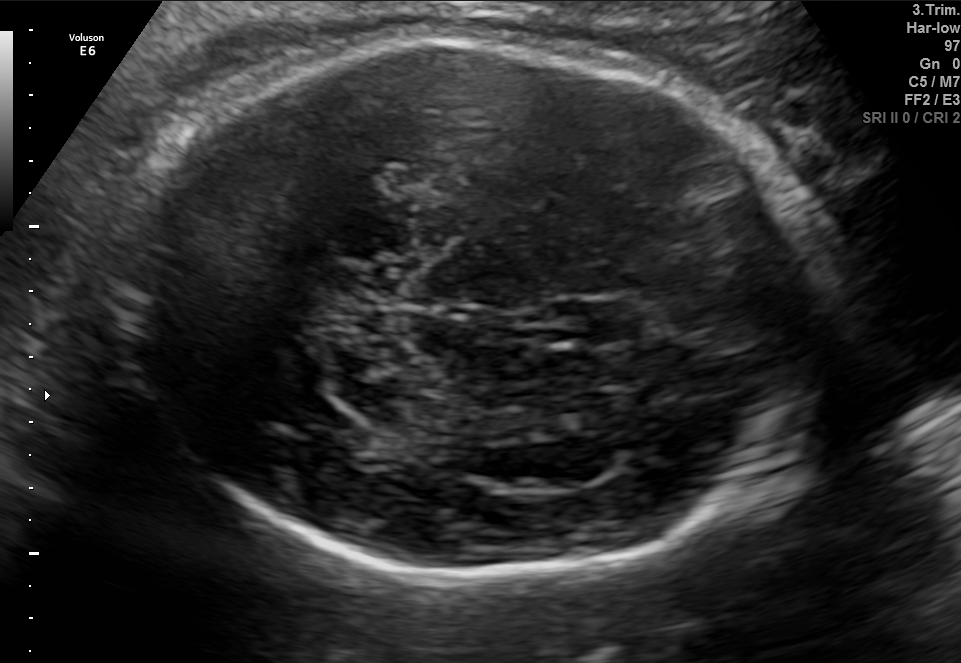
Classify this ultrasound image as one of these — fetal abdomen, fetal brain, fetal femur, fetal thorax, maternal cervix, or other. If it's fetal brain and one of the three standard brain planes (trans-thalamic, trans-cerebellum, trans-ventricular), name which.

Fetal brain (trans-thalamic plane)